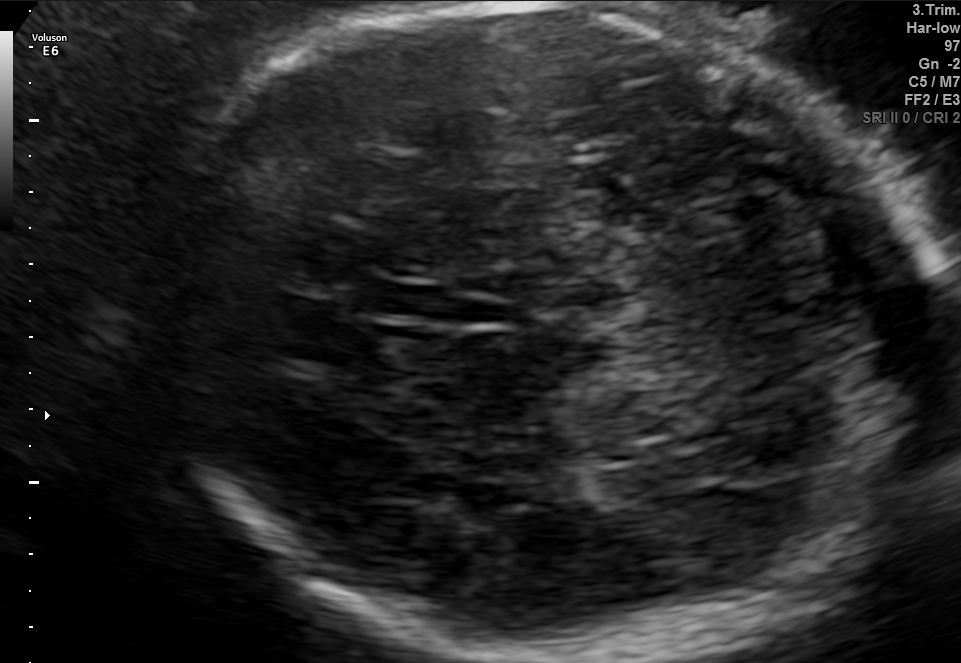
This is a 2D ultrasound frame. Does it show fetal abdomen, fetal brain, fetal femur, fetal thorax, maternal cervix, or other? If it's fetal brain and one of the three standard brain planes (trans-thalamic, trans-cerebellum, trans-ventricular), name which.

Fetal brain (trans-thalamic plane)